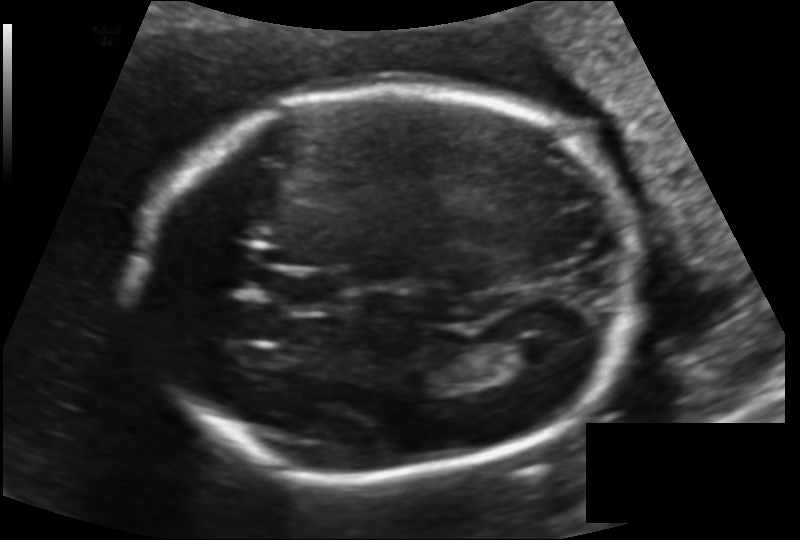
From this fetal ultrasound, estimate the head circumference (image width 115.0 mm).

Head circumference: 209.1 mm.